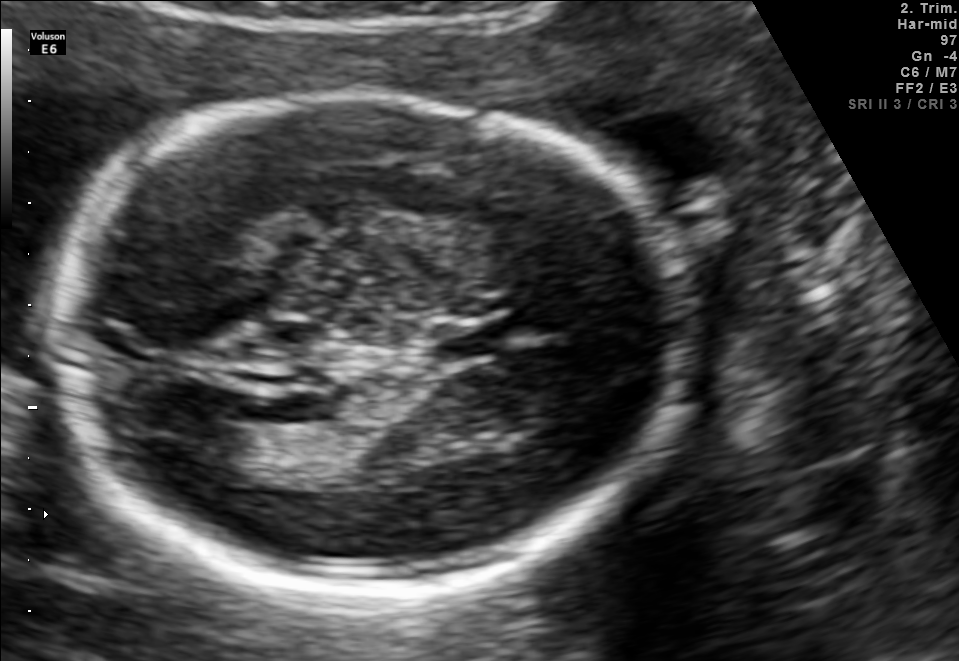
Fetal brain, trans-thalamic plane. Locate the cavum septum pellucidum.

CSP: [431,320,499,363]